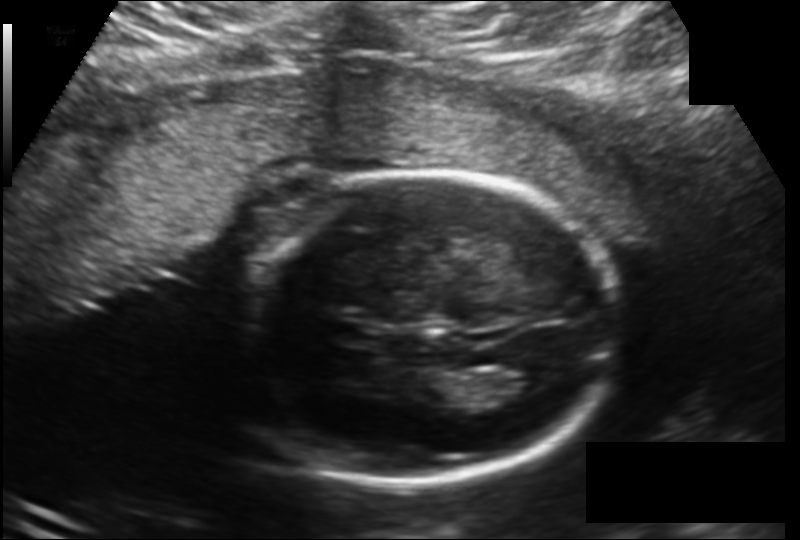
From this fetal ultrasound, estimate the head circumference (image width 132.4 mm).

Head circumference: 181.6 mm.